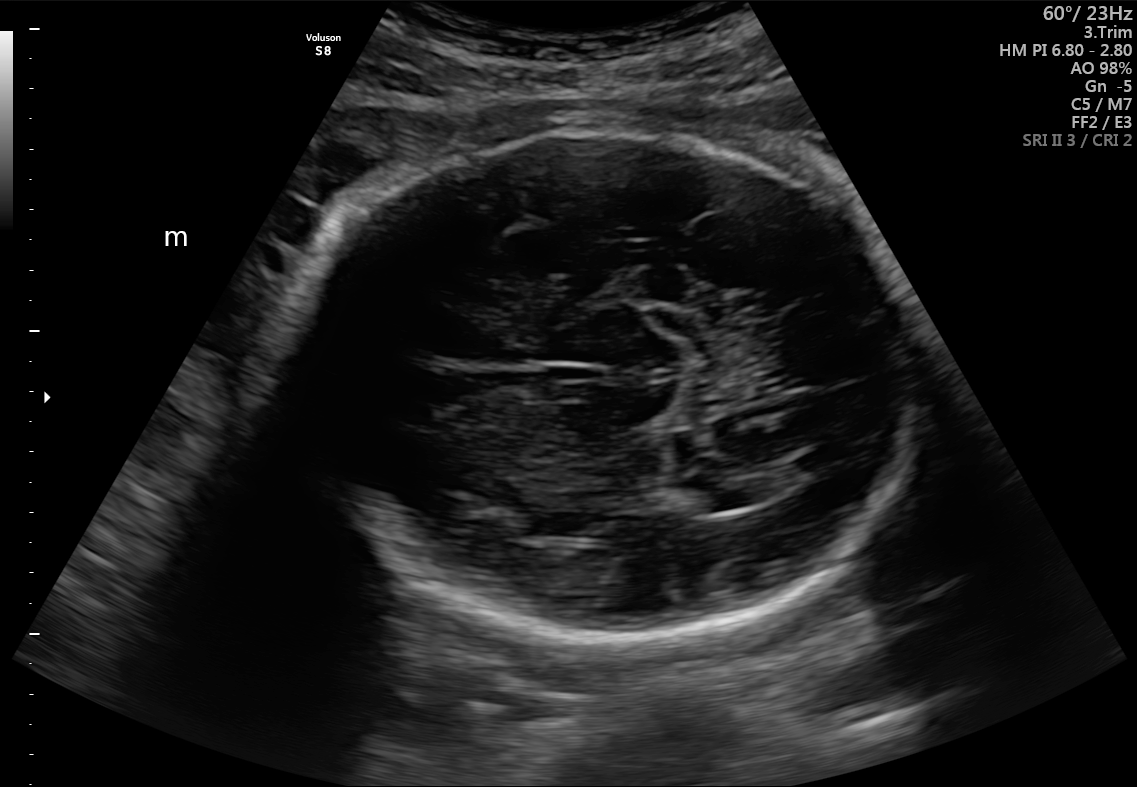
Fetal brain, trans-thalamic plane. Where is the fetal head?

Head bounding box: [286,135,920,645]